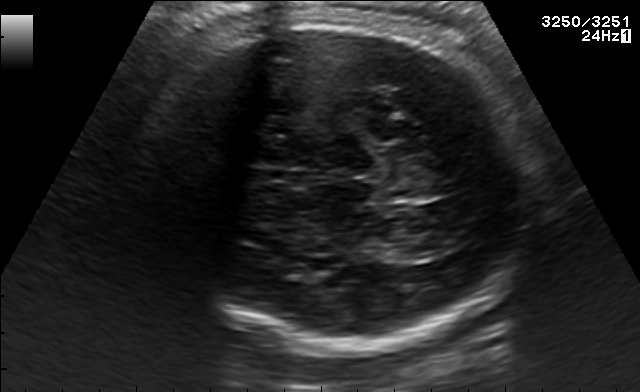
In this fetal brain, trans-thalamic plane, give bounding boxes for the head outline, cavum septum pellucidum (CSP), and lateral ventricle (LV), where visible.

Head: [143,20,533,349]